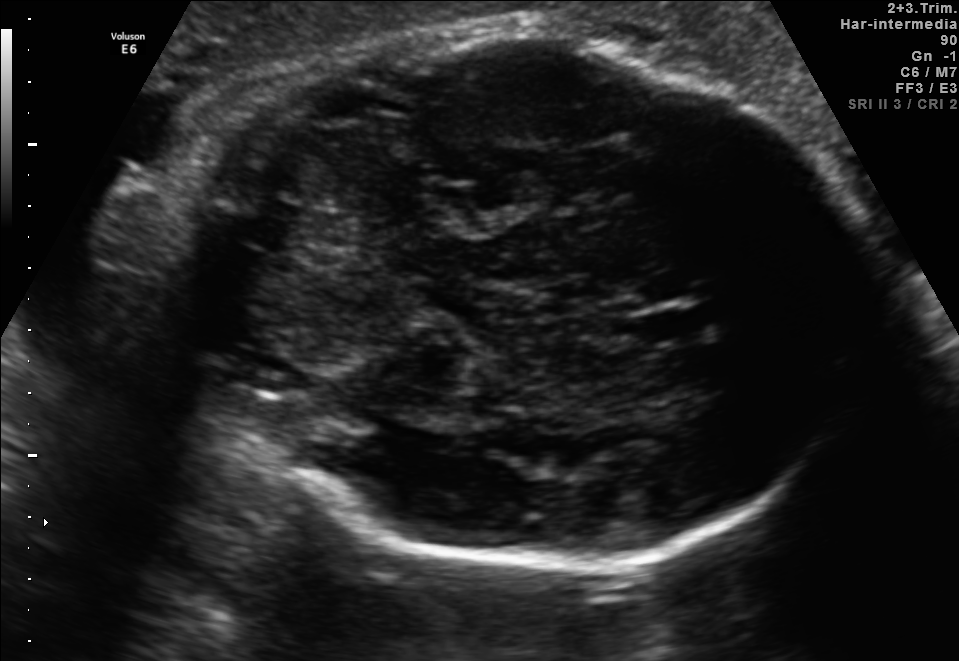
In this fetal brain, trans-cerebellum plane, give bounding boxes for the head outline, cavum septum pellucidum (CSP), and lateral ventricle (LV), where visible.

Head: [171,30,856,569]
CSP: [625,297,709,355]